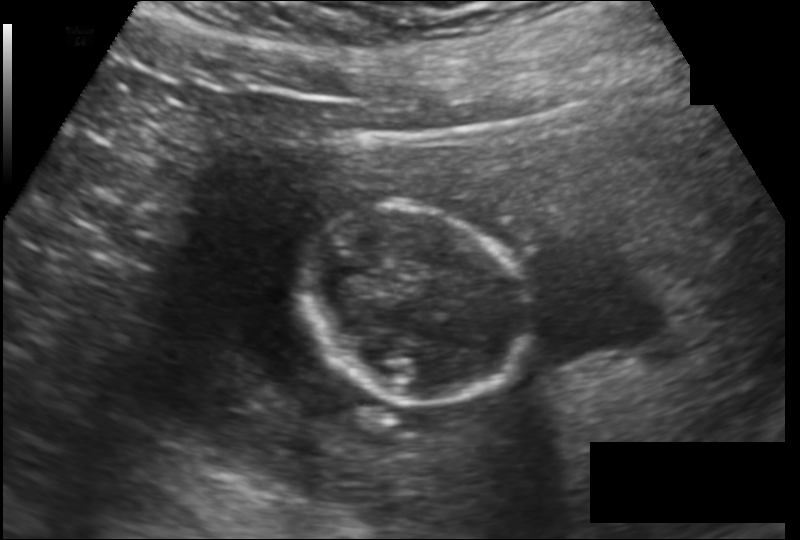
From this fetal ultrasound, estimate the head circumference (image width 119.2 mm).

Head circumference: 105.6 mm.